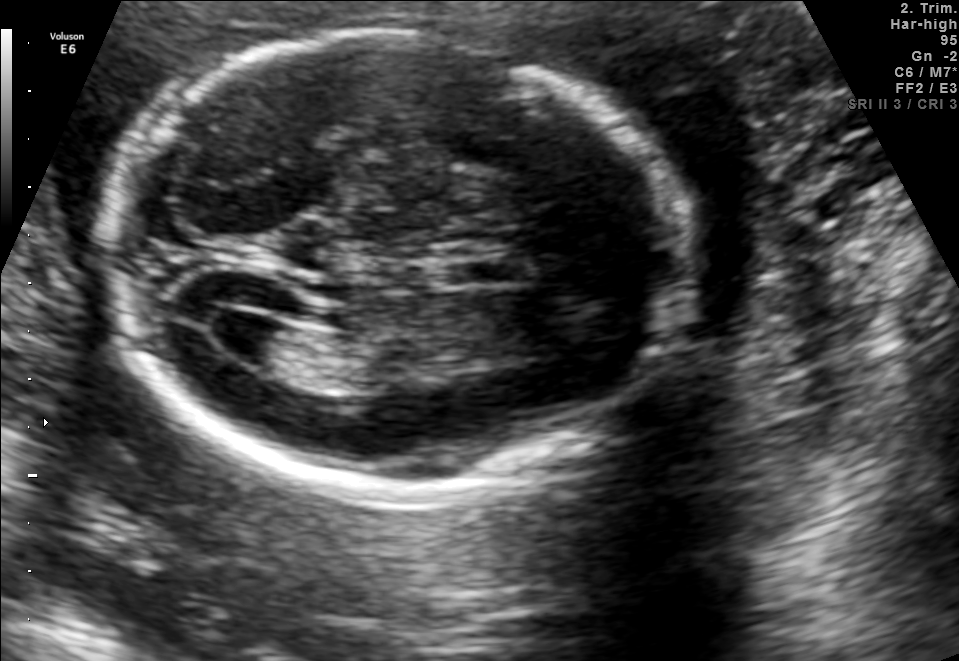
Fetal brain, trans-ventricular plane. Locate the fetal head and, if visible, the cavum septum pellucidum (CSP) and lateral ventricle (LV). Give bounding boxes as [x1,y1,x2,y2].

Head: [92,28,701,503]
CSP: [439,256,537,284]
Lateral ventricle: [189,287,286,369]